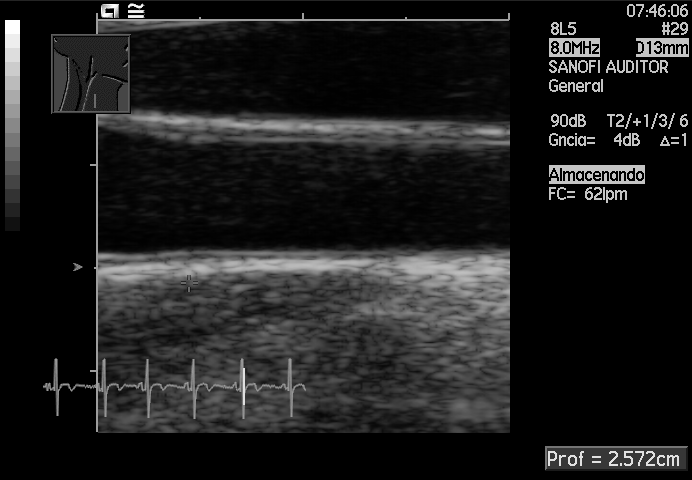
Identify the standard plane in this ultrasound image: fetal abdomen, fetal brain, fetal femur, fetal thorax, maternal cervix, or other. If it's fetal brain and one of the three standard brain planes (trans-thalamic, trans-cerebellum, trans-ventricular), name which.

Other